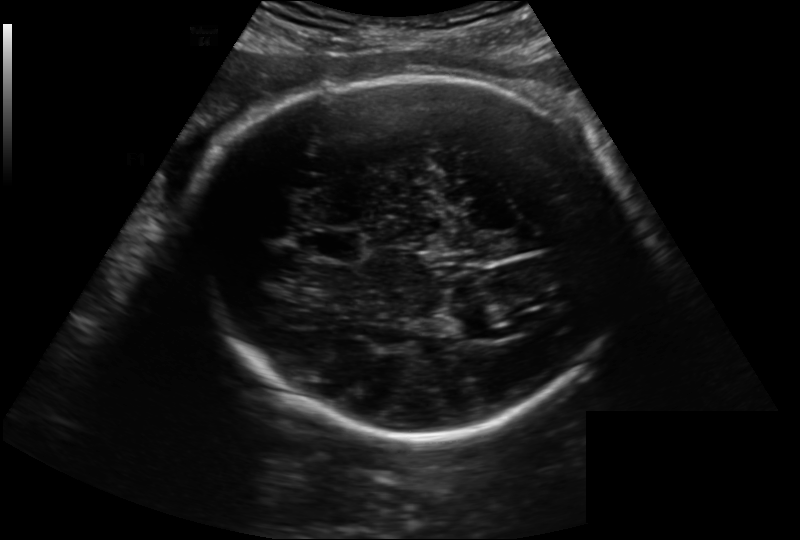
Fetal head ultrasound. Image width: 177.3 mm. Where is the fetal head?

Head bounding box: [182,76,633,433]